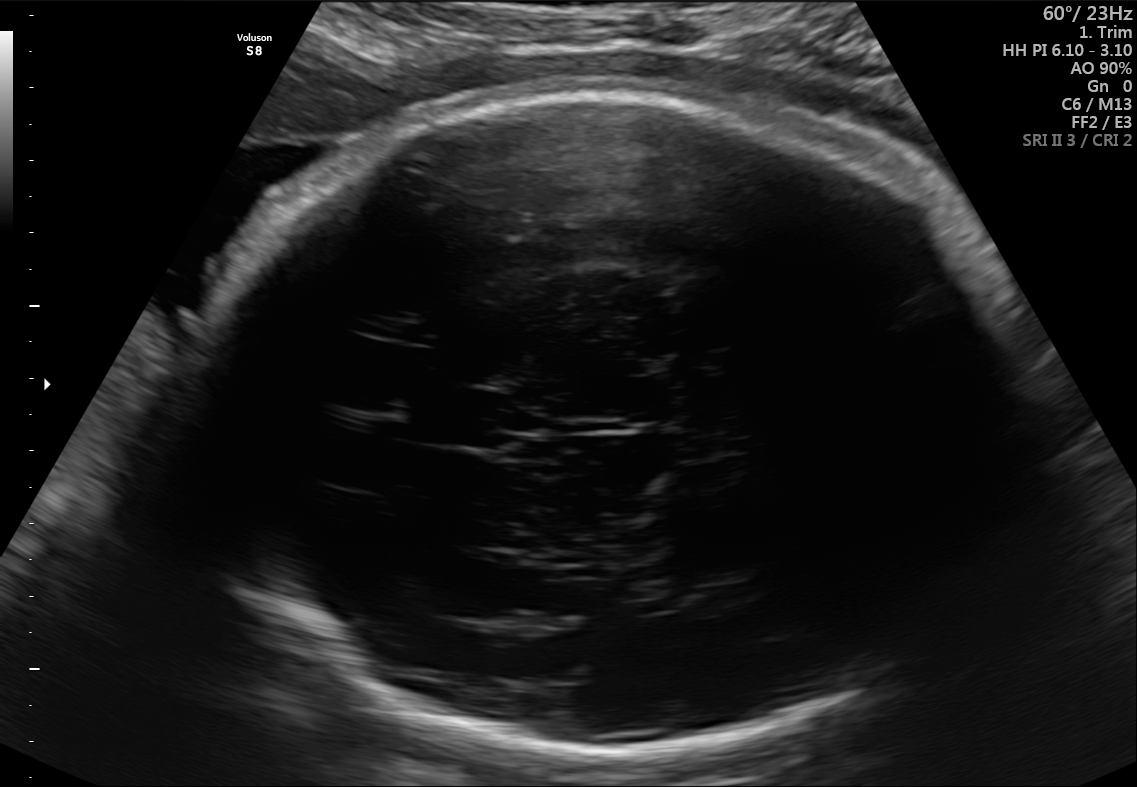
In this fetal brain, trans-thalamic plane, give the bounding box of the fetal head.

[179,86,1029,749]